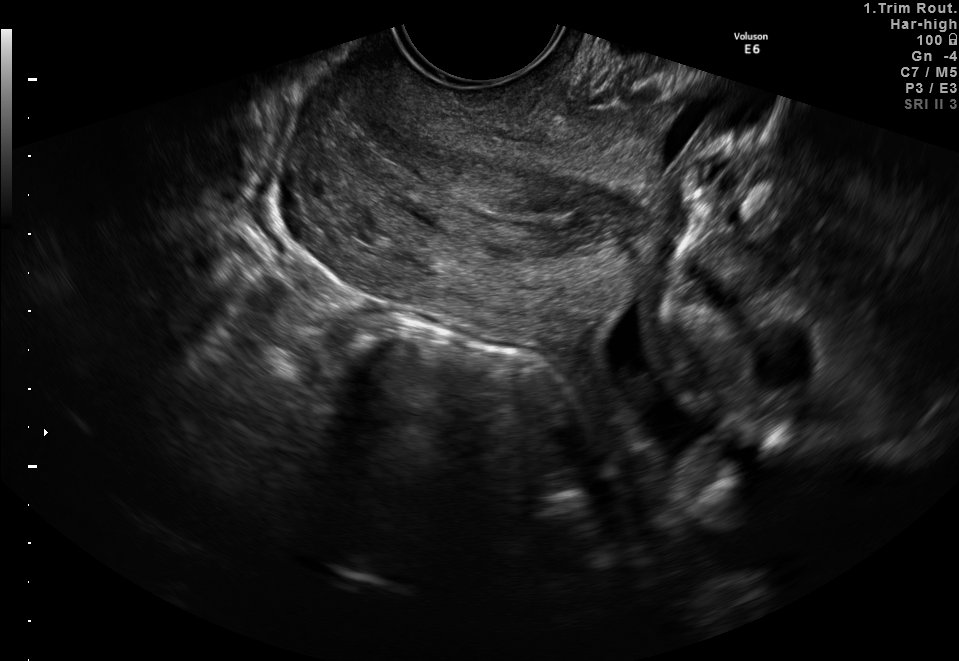
Which standard ultrasound plane is shown: fetal abdomen, fetal brain, fetal femur, fetal thorax, maternal cervix, or other? If it's fetal brain and one of the three standard brain planes (trans-thalamic, trans-cerebellum, trans-ventricular), name which.

Maternal cervix